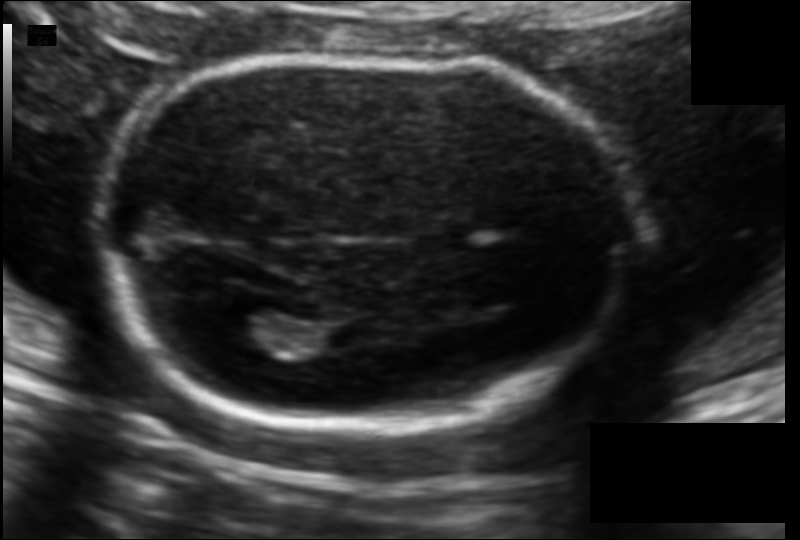
In this fetal head ultrasound, give the bounding box of the lateral ventricle. Image width: 90.5 mm.

[210,299,294,359]